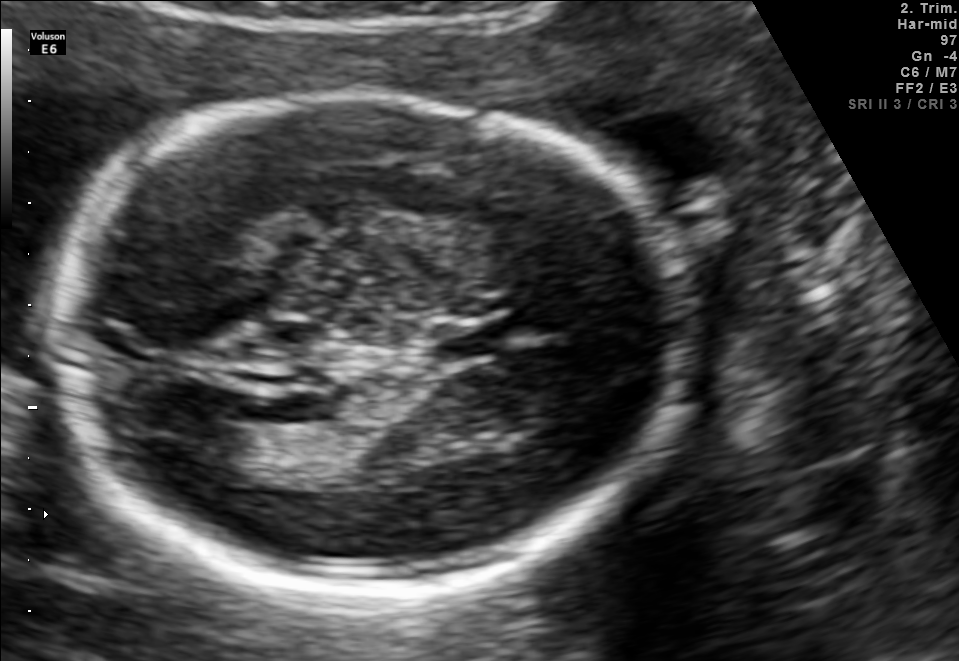
Fetal brain, trans-thalamic plane. Locate the fetal head and, if visible, the cavum septum pellucidum (CSP) and lateral ventricle (LV). Give bounding boxes as [x1,y1,x2,y2].

Head: [58,95,681,592]
CSP: [431,320,499,363]
Lateral ventricle: [173,424,257,485]